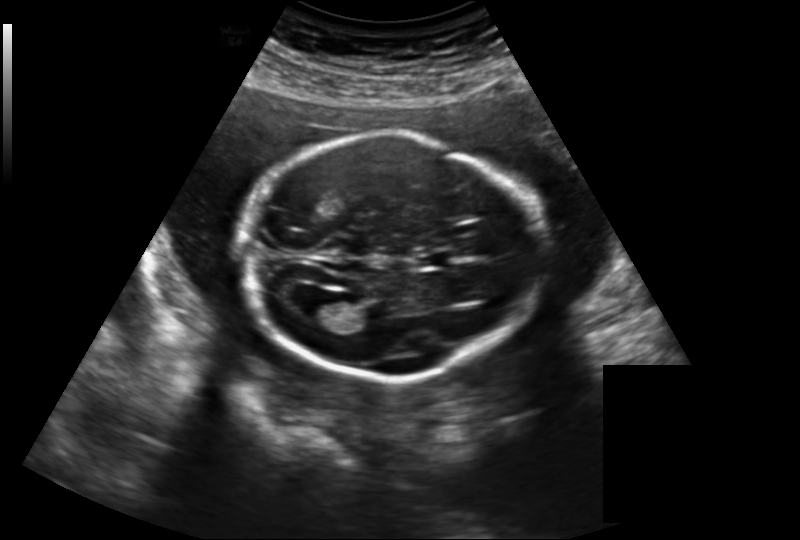
Fetal head ultrasound. Image width: 175.2 mm. Locate the fetal head and, if visible, the cavum septum pellucidum (CSP) and lateral ventricle (LV). Give bounding boxes as [x1,y1,x2,y2].

Head: [241,133,542,381]
CSP: [417,250,453,269]
Lateral ventricle: [300,286,352,330]